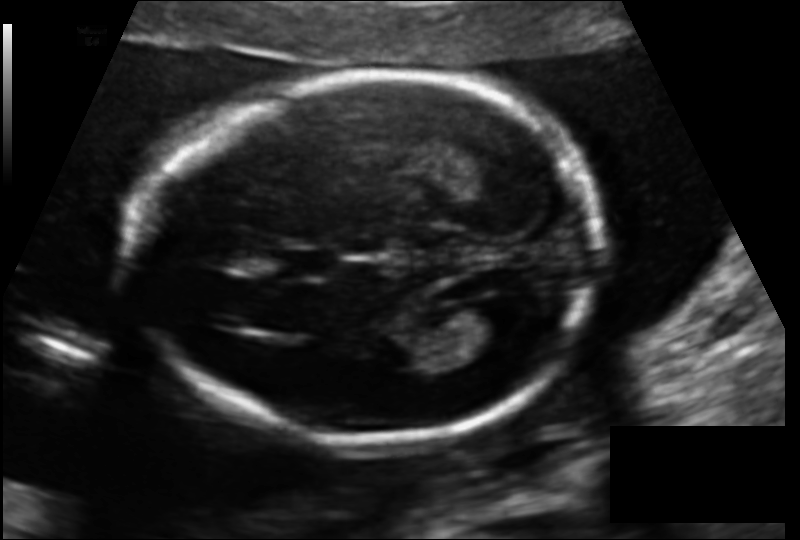
Fetal head ultrasound. Image width: 100.2 mm. Locate the fetal head.

Head: [138,76,597,441]